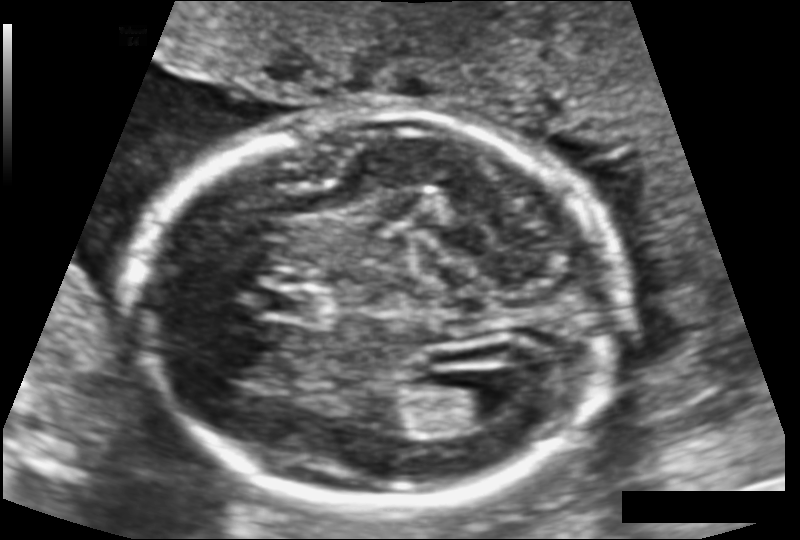
Fetal head ultrasound. Image width: 99.5 mm. Locate the cavum septum pellucidum.

CSP: [261,287,316,320]